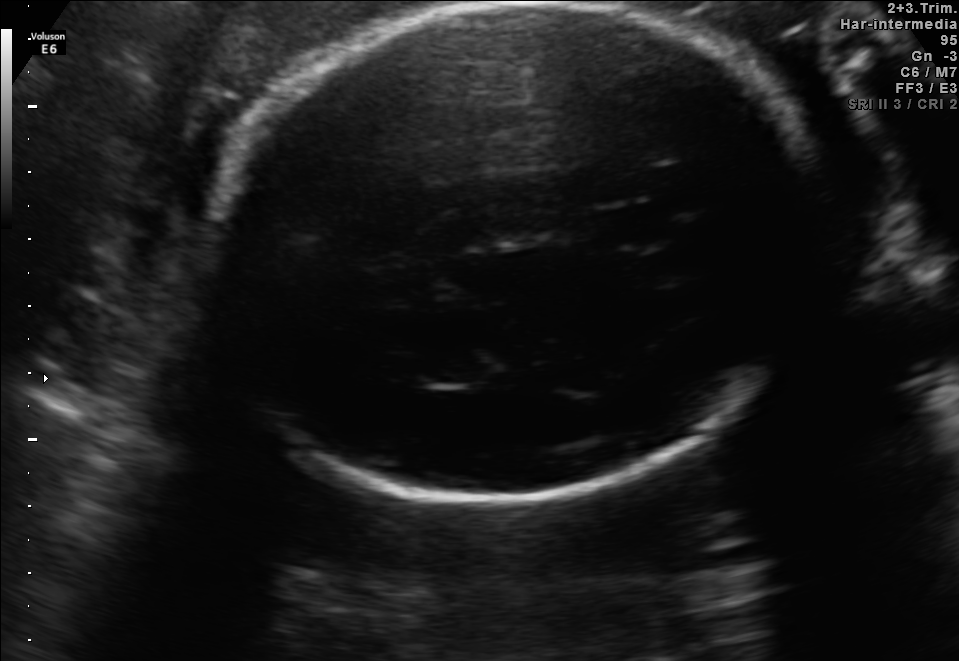
Fetal brain, trans-thalamic plane. Locate the fetal head.

Head: [207,3,824,502]